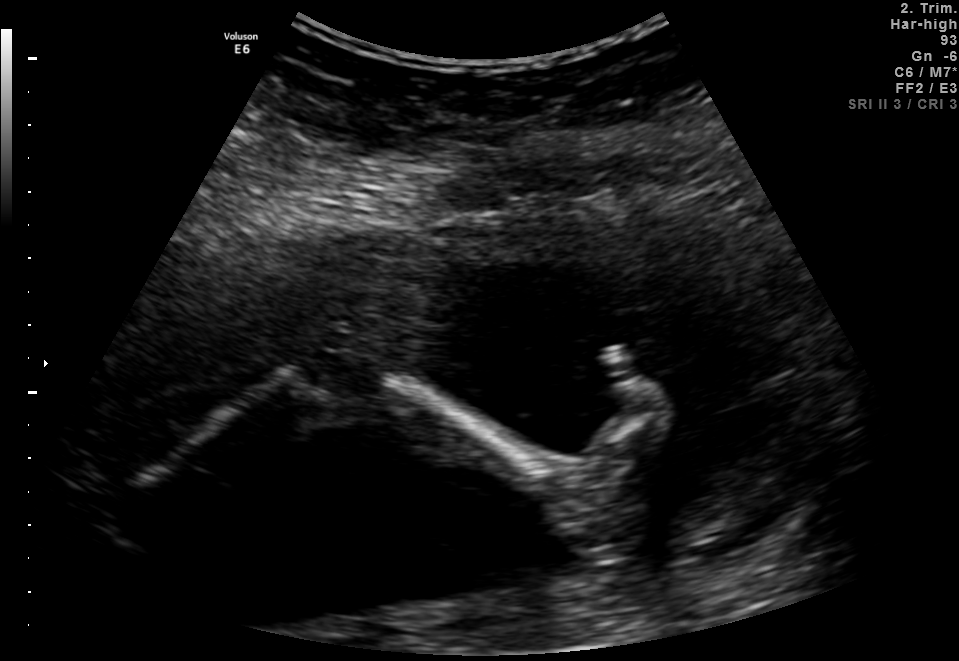
Which standard ultrasound plane is shown: fetal abdomen, fetal brain, fetal femur, fetal thorax, maternal cervix, or other? If it's fetal brain and one of the three standard brain planes (trans-thalamic, trans-cerebellum, trans-ventricular), name which.

Other